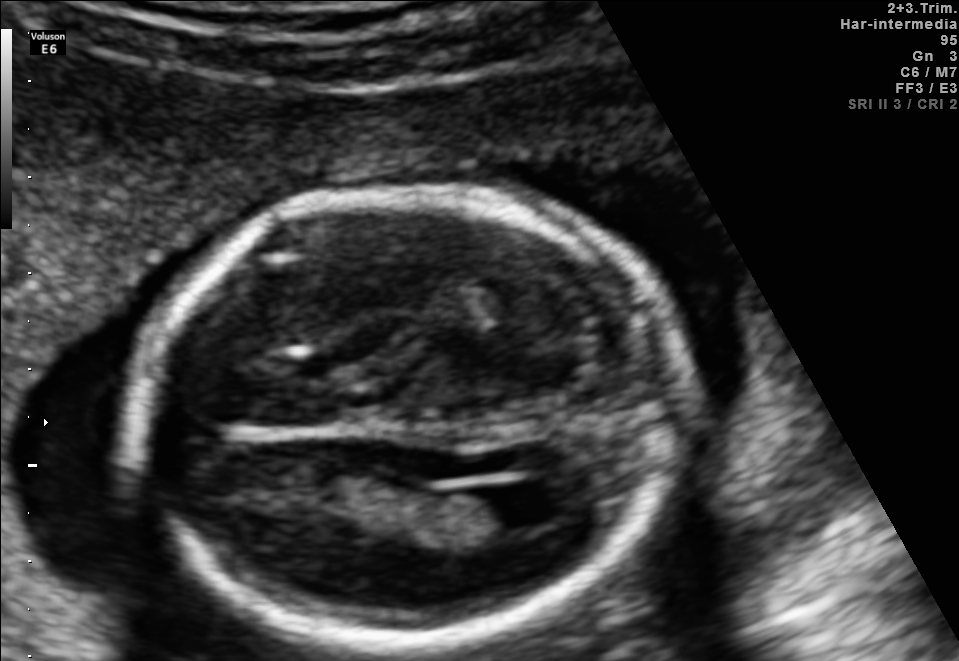
Fetal brain, trans-ventricular plane. Where is the lateral ventricle?

Lateral ventricle bounding box: [466,474,566,539]